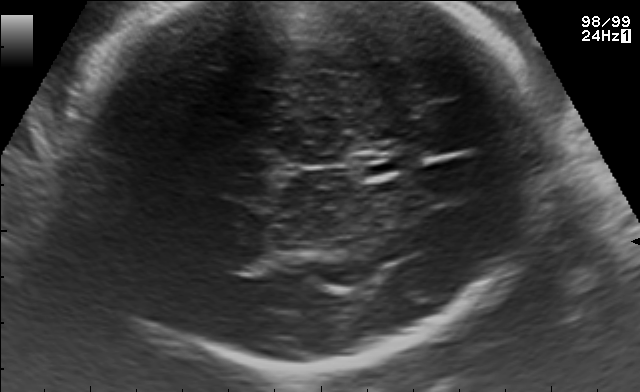
Which standard ultrasound plane is shown: fetal abdomen, fetal brain, fetal femur, fetal thorax, maternal cervix, or other? If it's fetal brain and one of the three standard brain planes (trans-thalamic, trans-cerebellum, trans-ventricular), name which.

Fetal brain (trans-thalamic plane)